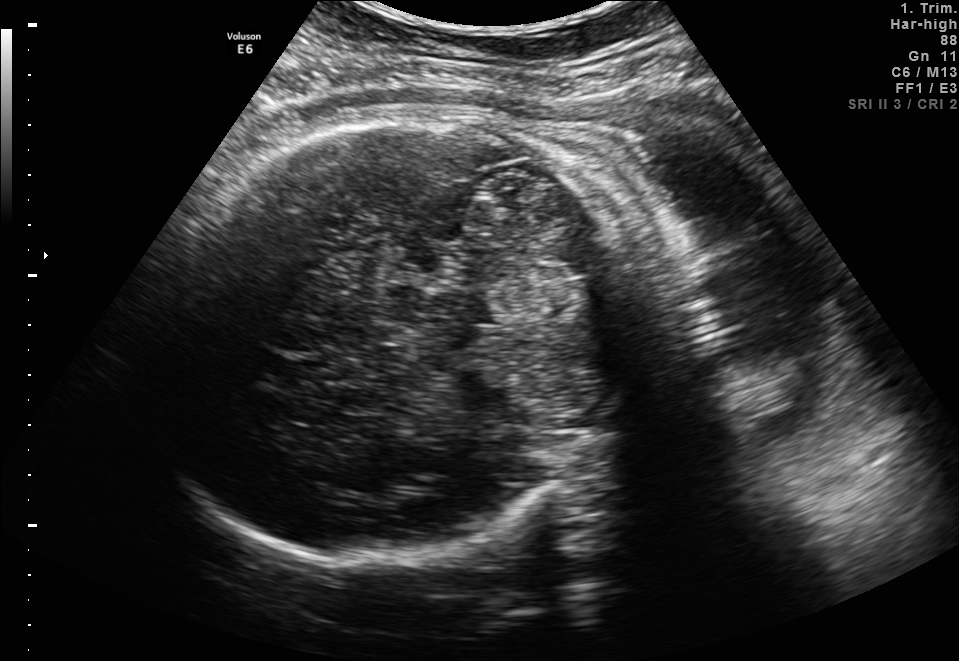
Fetal brain, trans-thalamic plane. Where is the fetal head?

Head bounding box: [144,108,633,573]